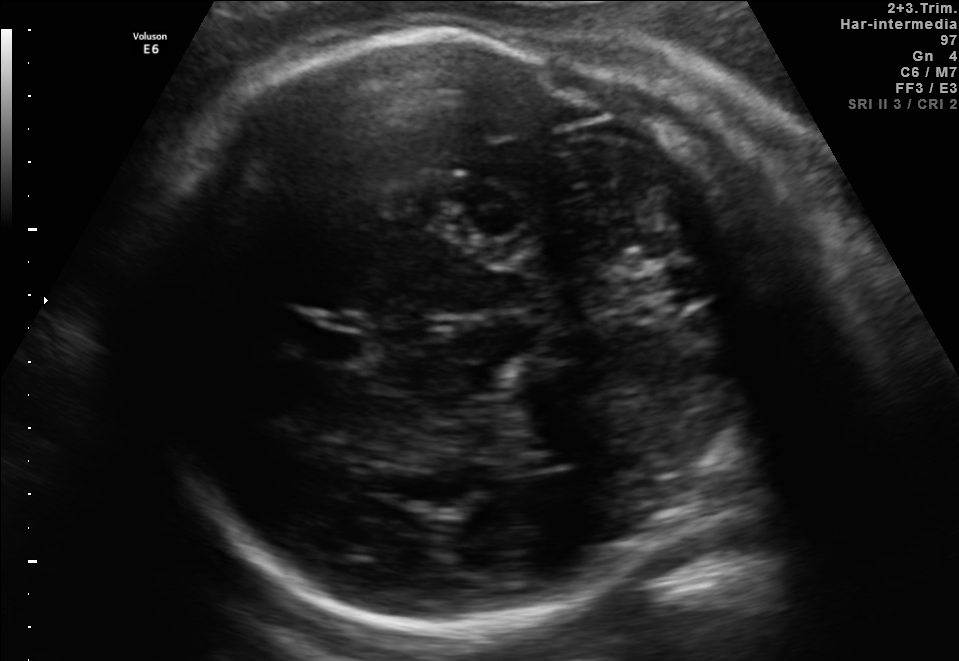
In this fetal brain, trans-thalamic plane, give bounding boxes for the head outline, cavum septum pellucidum (CSP), and lateral ventricle (LV), where visible.

Head: [130,32,765,641]
CSP: [300,328,367,365]
Lateral ventricle: [512,435,585,476]